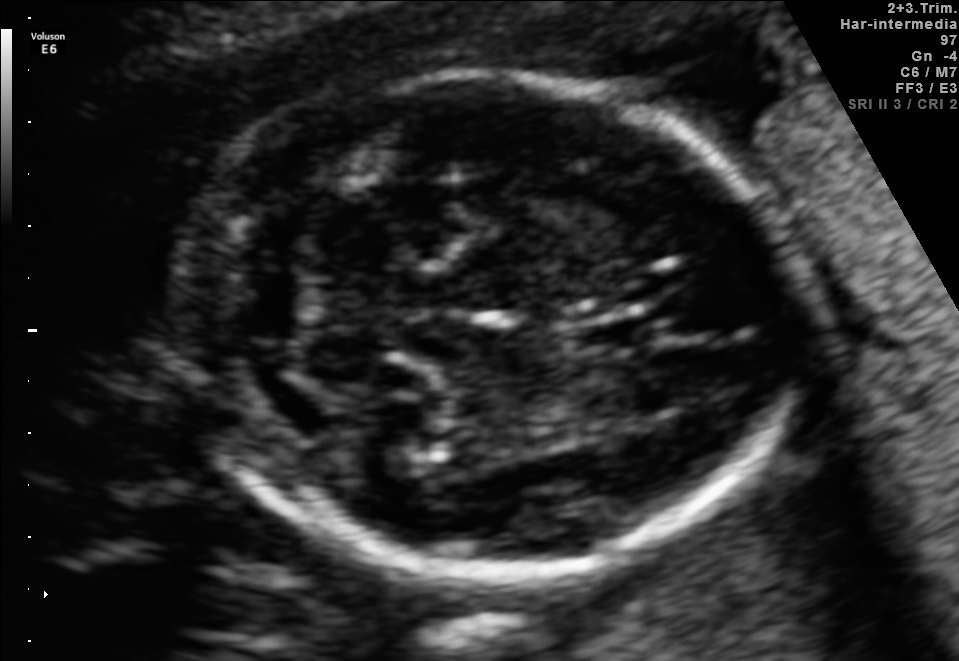
Fetal brain, trans-cerebellum plane. Locate the fetal head.

Head: [177,73,788,574]